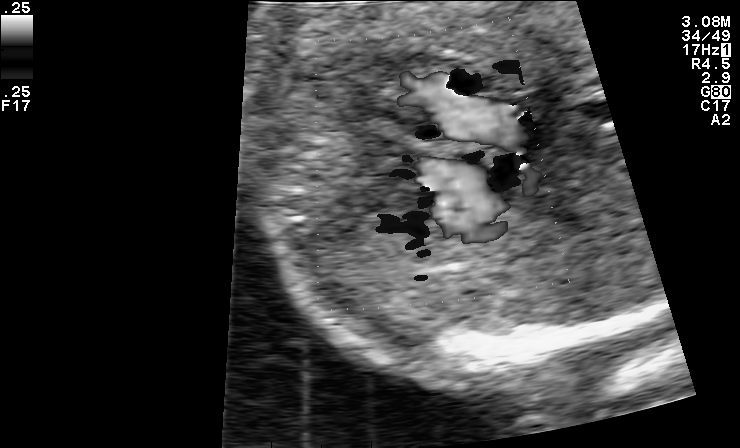
Identify the standard plane in this ultrasound image: fetal abdomen, fetal brain, fetal femur, fetal thorax, maternal cervix, or other. If it's fetal brain and one of the three standard brain planes (trans-thalamic, trans-cerebellum, trans-ventricular), name which.

Other